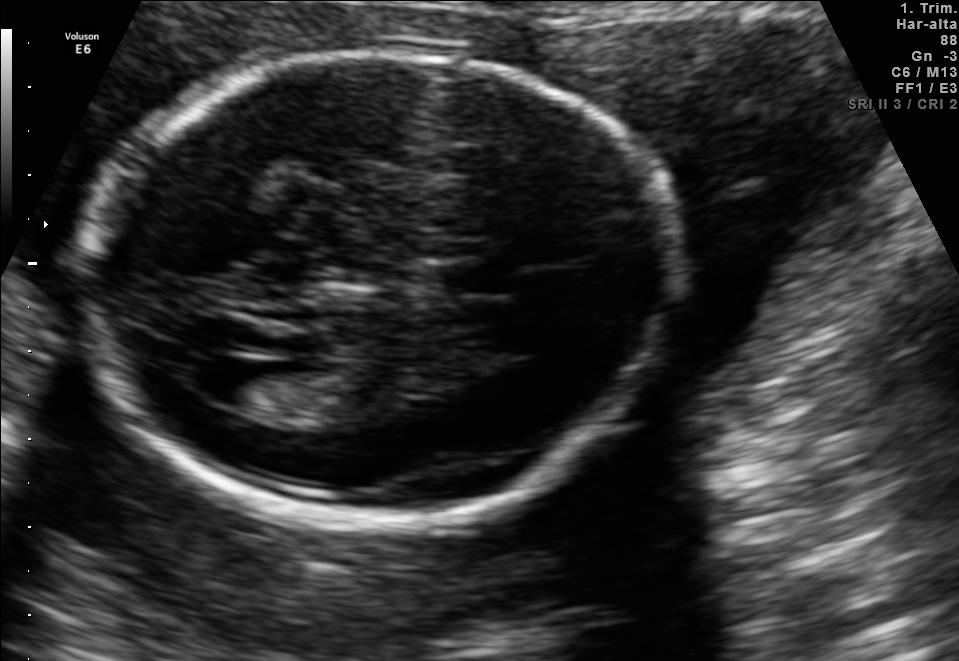
Fetal brain, trans-ventricular plane. Locate the lateral ventricle.

Lateral ventricle: [178,344,265,412]